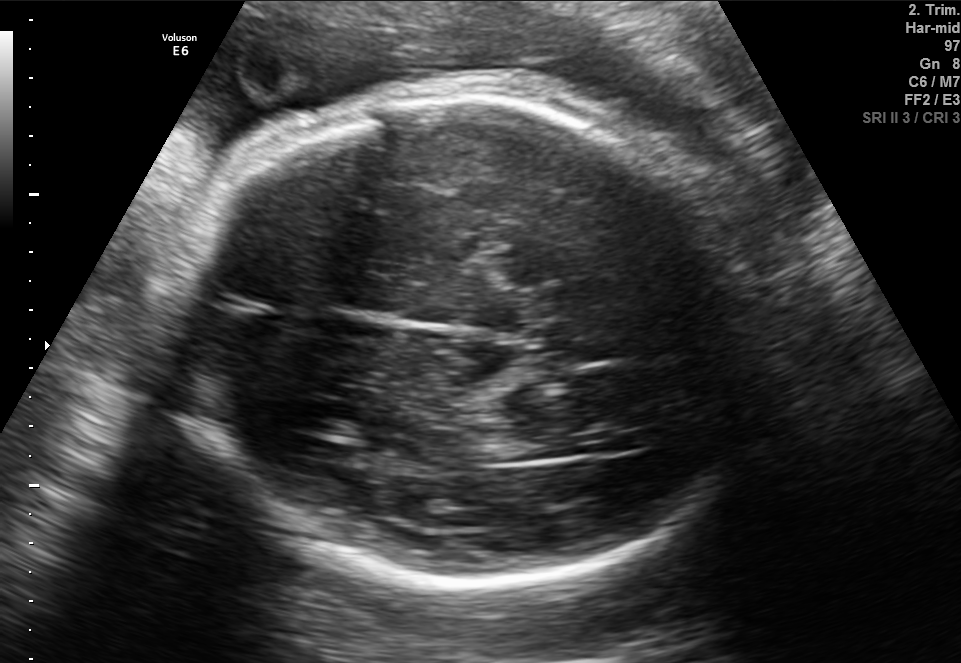
Fetal brain, trans-thalamic plane. Where is the fetal head?

Head bounding box: [191,103,766,588]